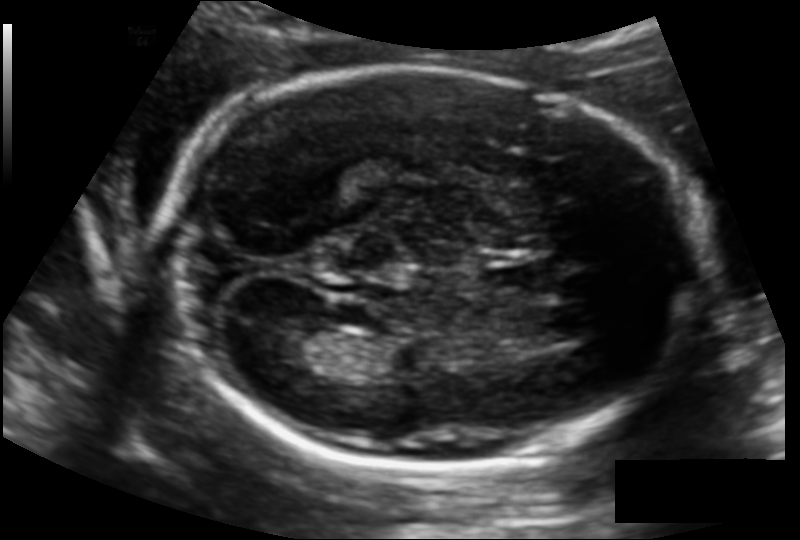
Fetal head ultrasound. Image width: 103.6 mm. Where is the lateral ventricle?

Lateral ventricle bounding box: [271,325,338,371]